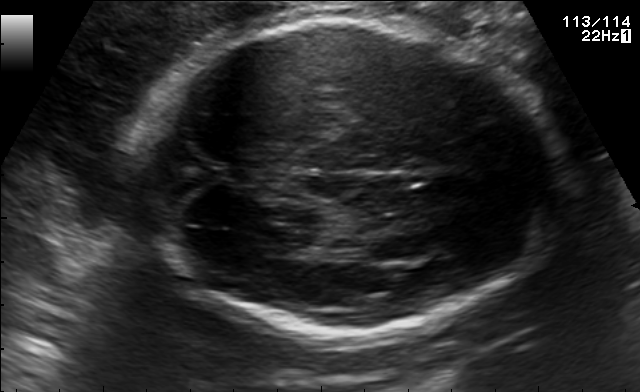
In this fetal brain, trans-thalamic plane, give the bounding box of the fetal head.

[131,18,577,336]